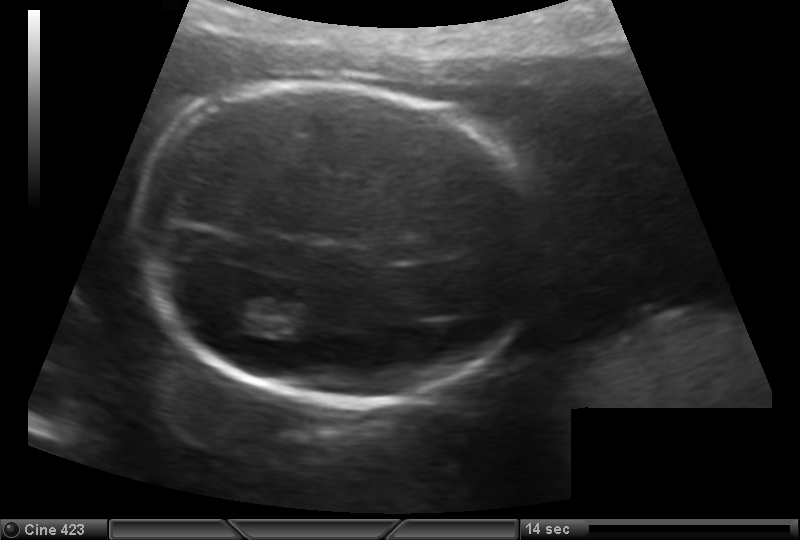
Fetal head ultrasound. Image width: 117.9 mm. Where is the fetal head?

Head bounding box: [128,82,535,403]